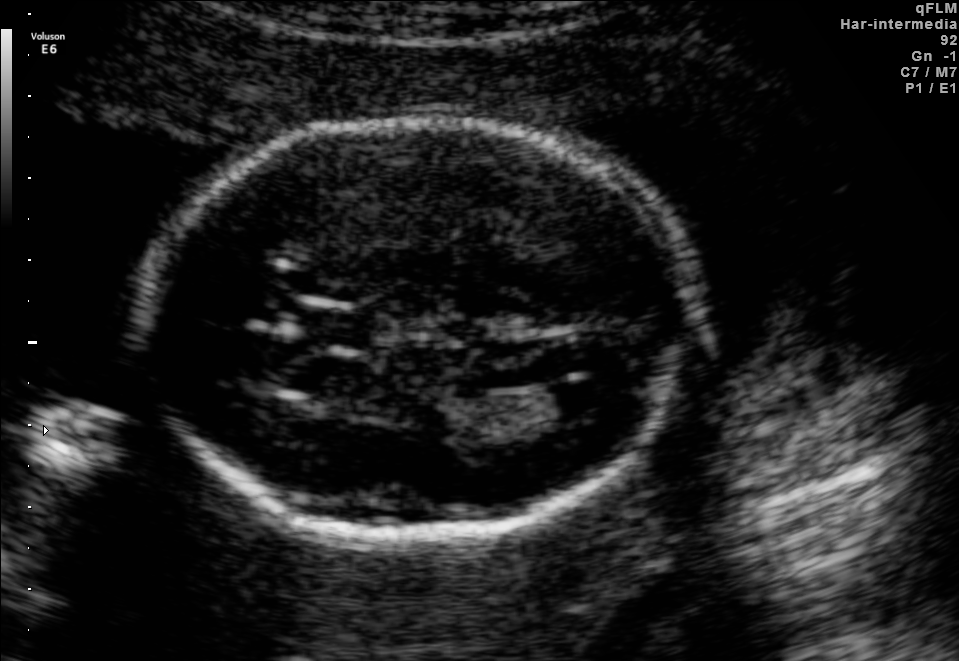
Fetal brain, trans-ventricular plane. Give [x1,y1,x2,y2] bounding boxes for each visible structure among: fetal head, CSP, LV.

Head: [133,111,706,546]
CSP: [290,300,392,357]
Lateral ventricle: [541,376,619,424]